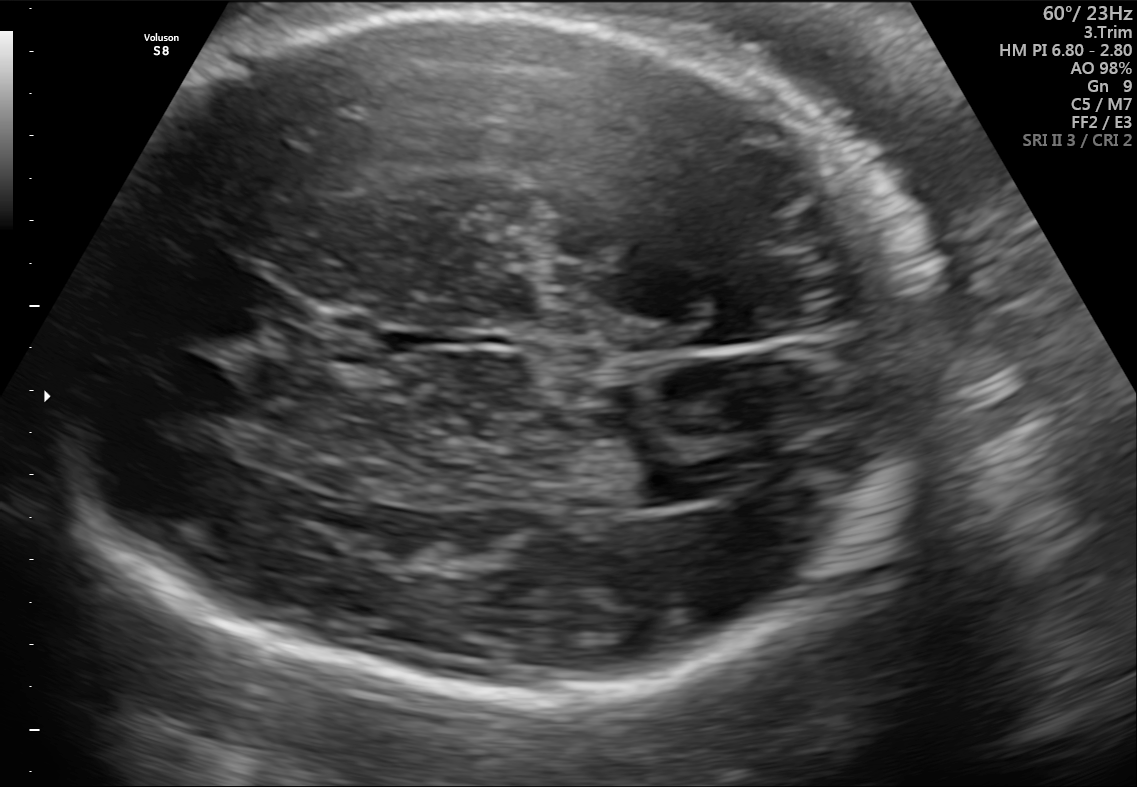
Fetal brain, trans-ventricular plane. Locate the cavum septum pellucidum.

CSP: [379,333,423,353]